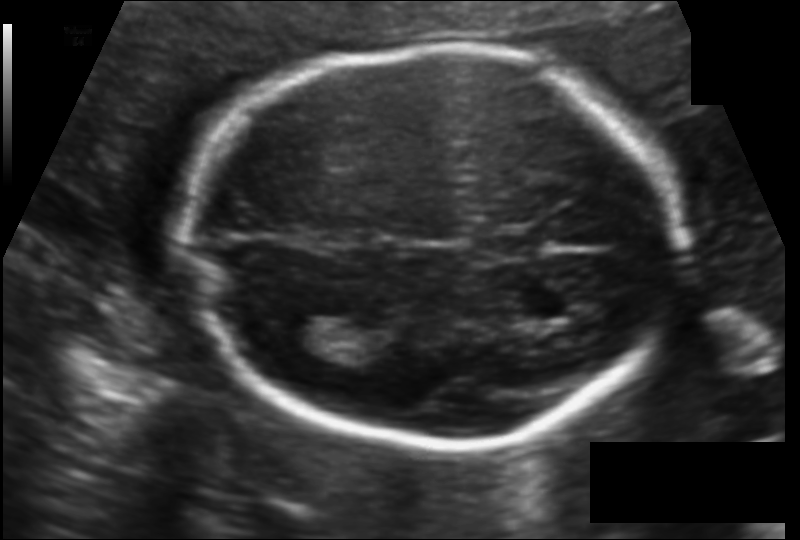
Fetal head ultrasound. Image width: 99.4 mm. Where is the fetal head?

Head bounding box: [188,47,681,444]